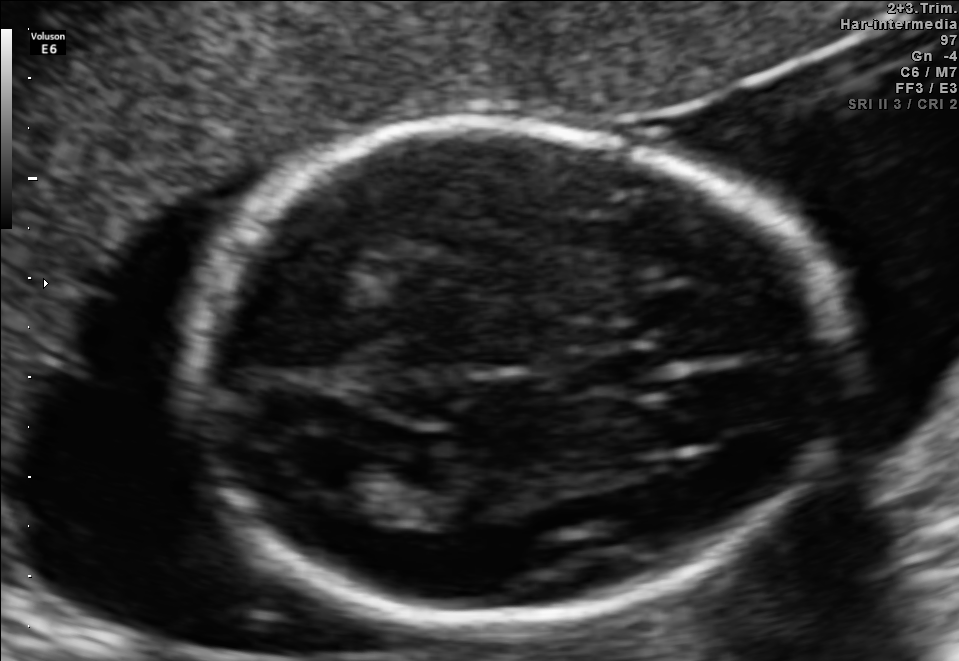
Which standard ultrasound plane is shown: fetal abdomen, fetal brain, fetal femur, fetal thorax, maternal cervix, or other? If it's fetal brain and one of the three standard brain planes (trans-thalamic, trans-cerebellum, trans-ventricular), name which.

Fetal brain (trans-ventricular plane)